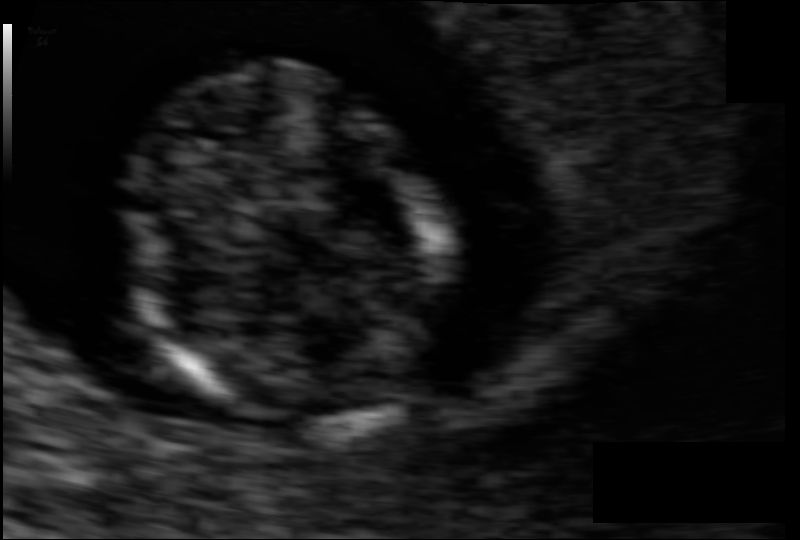
Fetal head ultrasound. Image width: 51.3 mm. Locate the fetal head and, if visible, the cavum septum pellucidum (CSP) and lateral ventricle (LV). Give bounding boxes as [x1,y1,x2,y2].

Head: [123,75,450,429]